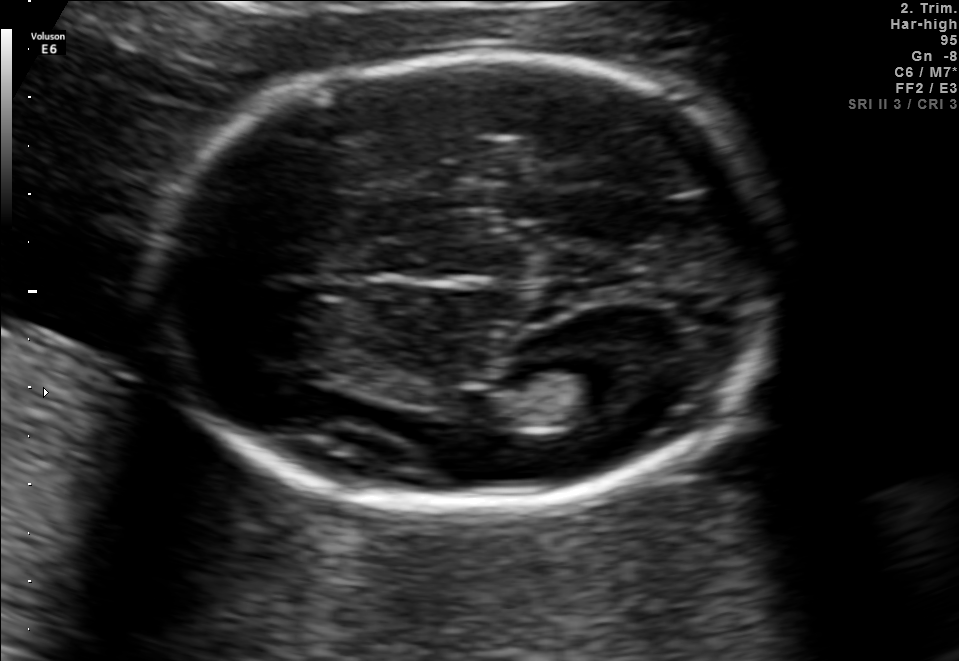
In this fetal brain, trans-thalamic plane, give the bounding box of the fetal head.

[144,54,773,511]